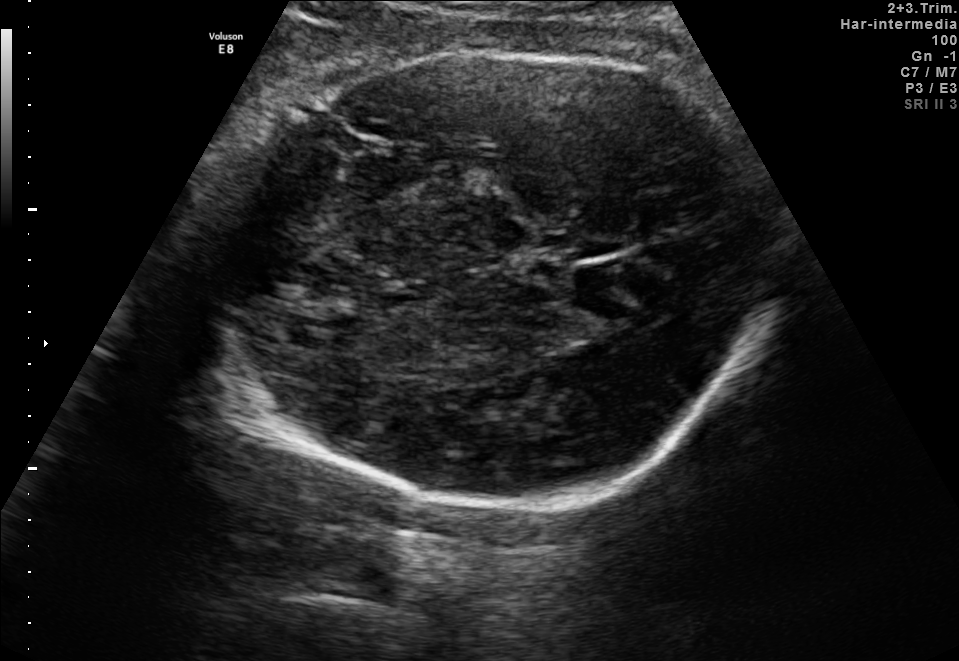
Identify the standard plane in this ultrasound image: fetal abdomen, fetal brain, fetal femur, fetal thorax, maternal cervix, or other. If it's fetal brain and one of the three standard brain planes (trans-thalamic, trans-cerebellum, trans-ventricular), name which.

Fetal brain (trans-thalamic plane)